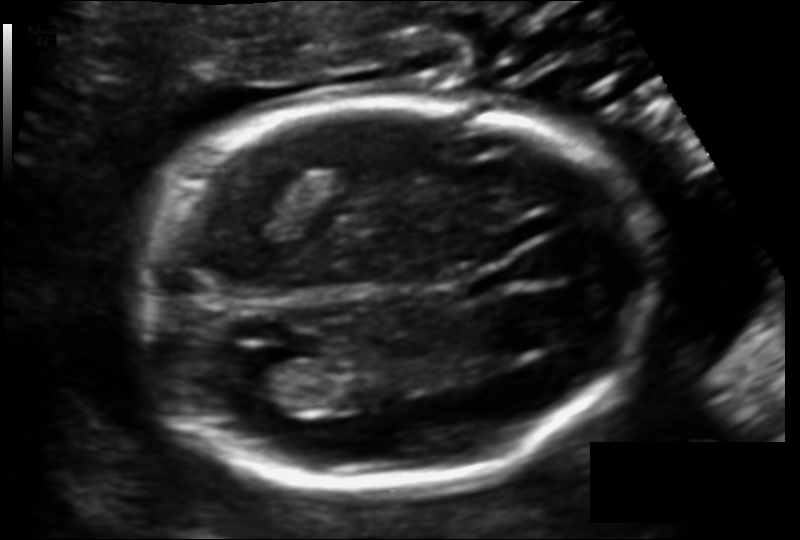
Measure the fetal head circumference shown in this ultrasound image. Image width: 97.3 mm.

Head circumference: 180.5 mm.